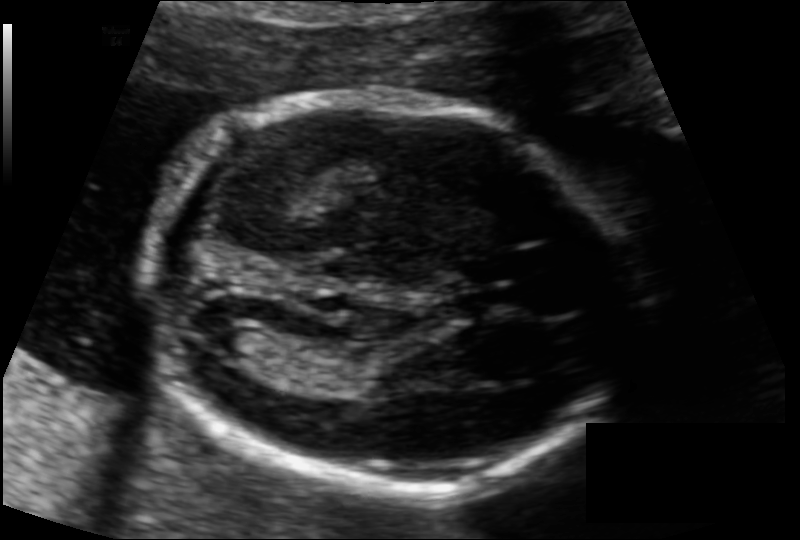
Measure the fetal head circumference shown in this ultrasound image. Image width: 86.5 mm.

Head circumference: 154.5 mm.